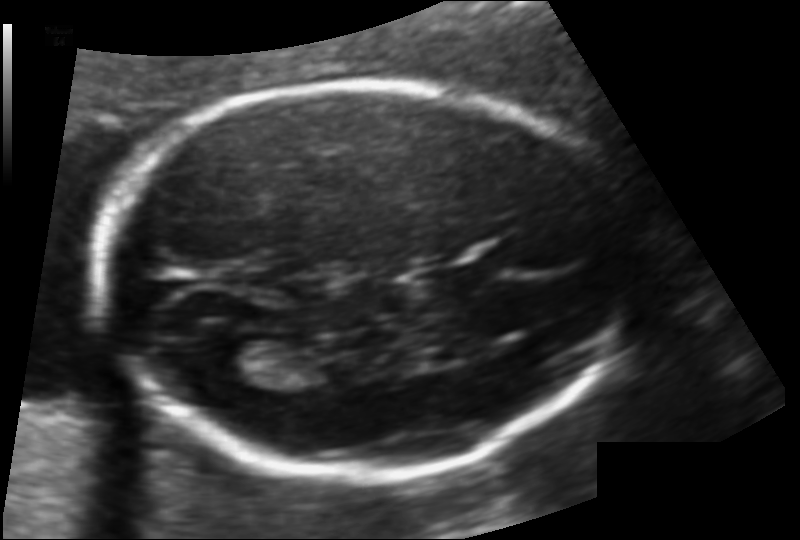
In this fetal head ultrasound, give the bounding box of the lateral ventricle. Image width: 93.3 mm.

[200,339,280,379]